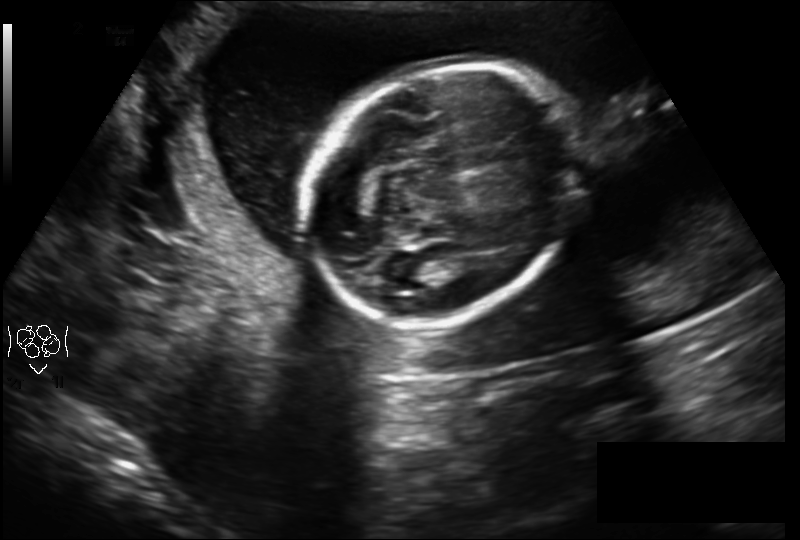
From this fetal ultrasound, estimate the head circumference (image width 167.6 mm).

Head circumference: 180.4 mm.